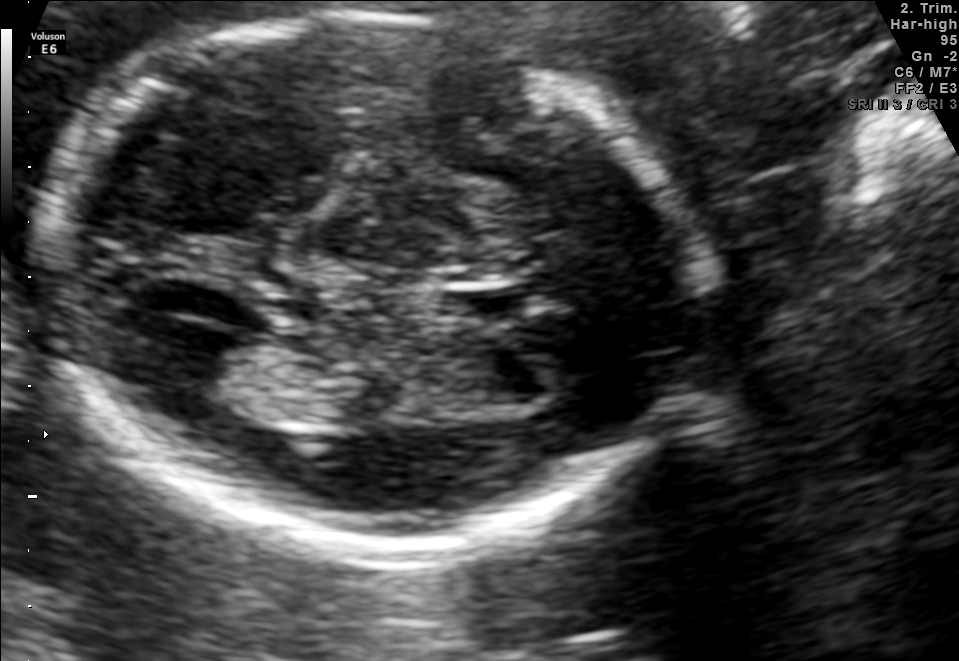
Fetal brain, trans-thalamic plane. Give [x1,y1,x2,y2] bounding boxes for each visible structure among: fetal head, CSP, LV.

Head: [38,17,703,550]
CSP: [450,283,542,319]
Lateral ventricle: [150,320,276,418]